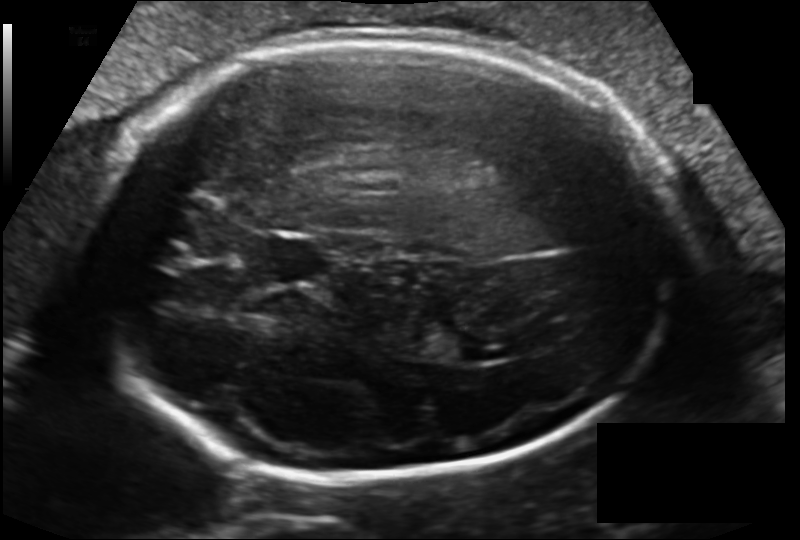
Estimate the fetal head circumference from this 2D ultrasound.

Head circumference: 270.5 mm (image width 129.6 mm).